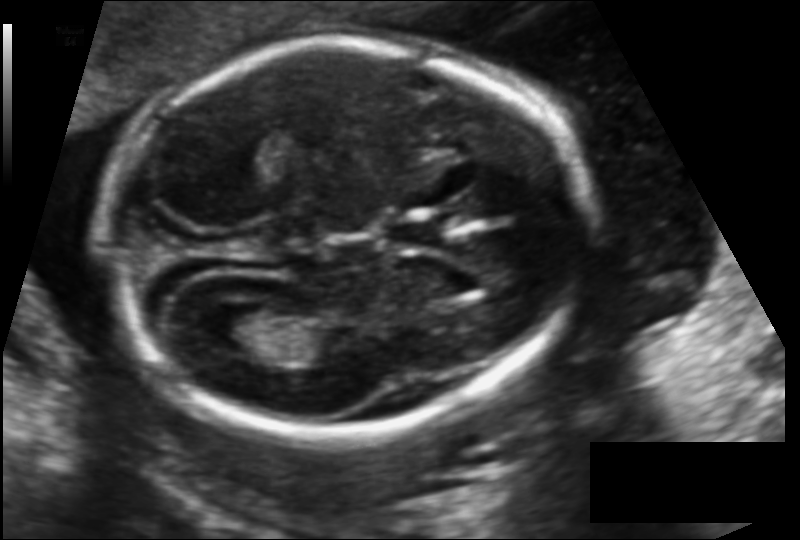
What is the fetal head circumference? Image width is 98.7 mm.

173.7 mm